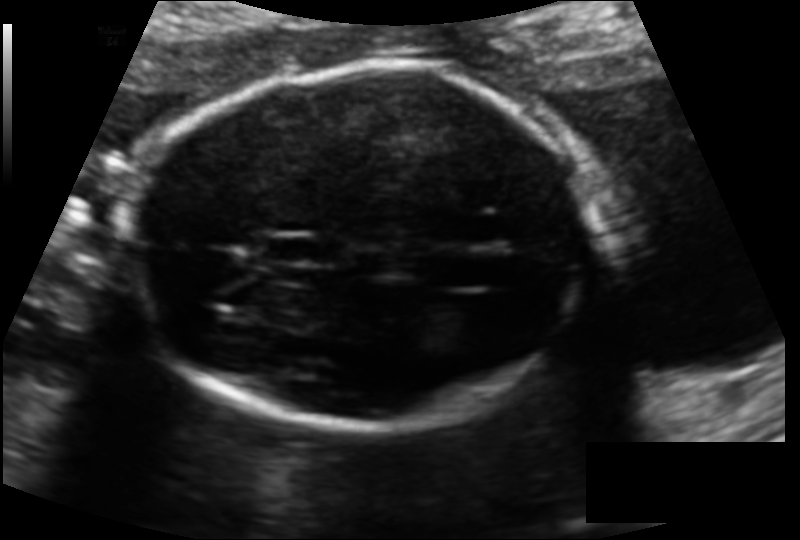
Fetal head ultrasound. Image width: 101.0 mm. Where is the cavum septum pellucidum?

CSP bounding box: [263,234,318,264]